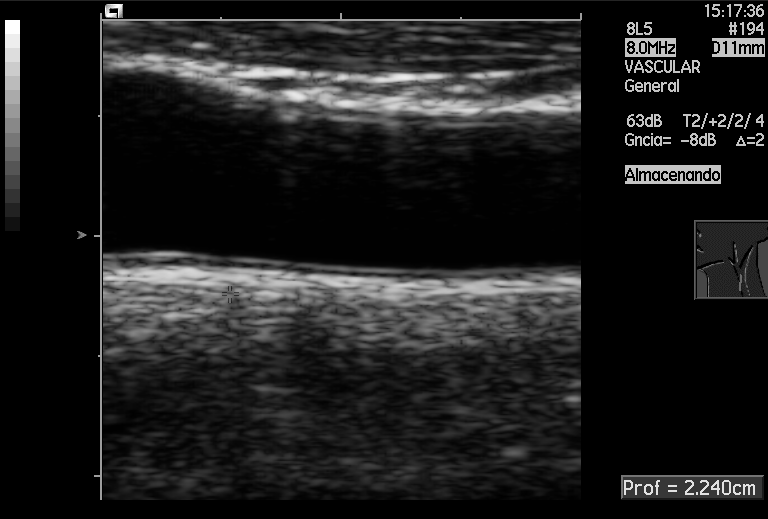
Which standard ultrasound plane is shown: fetal abdomen, fetal brain, fetal femur, fetal thorax, maternal cervix, or other? If it's fetal brain and one of the three standard brain planes (trans-thalamic, trans-cerebellum, trans-ventricular), name which.

Other